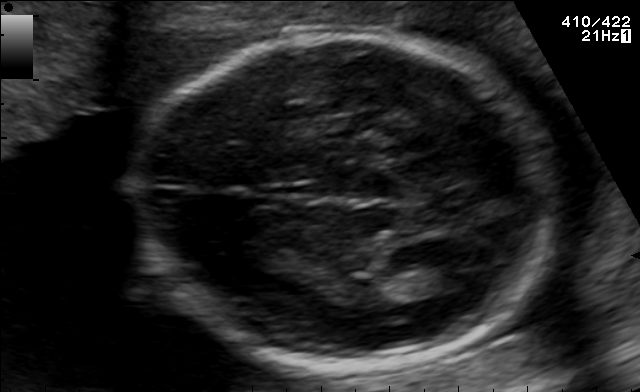
Fetal brain, trans-thalamic plane. Locate the lateral ventricle.

Lateral ventricle: [411,247,496,300]